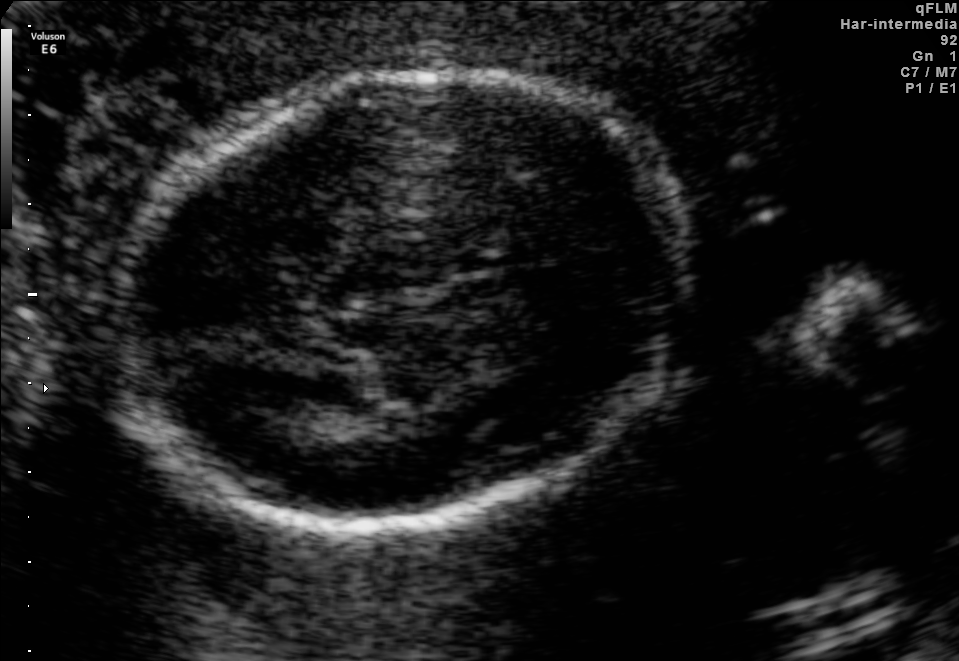
Fetal brain, trans-thalamic plane. Locate the fetal head and, if visible, the cavum septum pellucidum (CSP) and lateral ventricle (LV). Give bounding boxes as [x1,y1,x2,y2].

Head: [119,74,688,531]